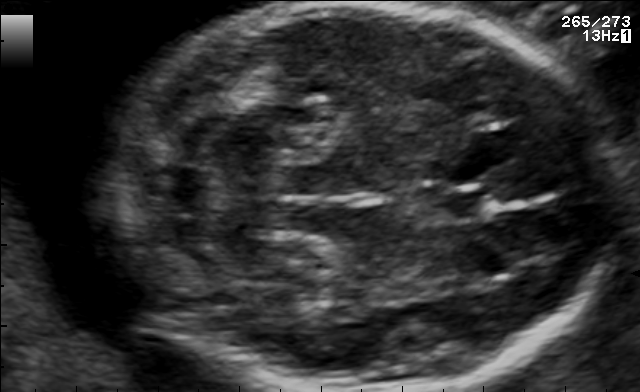
Fetal brain, trans-cerebellum plane. Where is the cavum septum pellucidum?

CSP bounding box: [429,183,491,224]